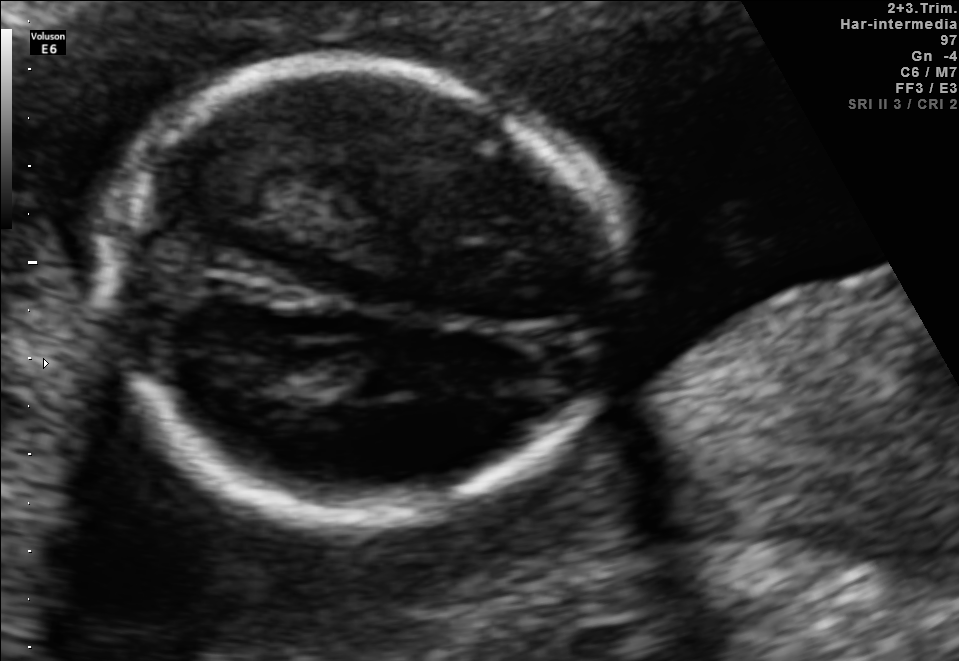
In this fetal brain, trans-thalamic plane, give the bounding box of the fetal head.

[99,66,624,527]